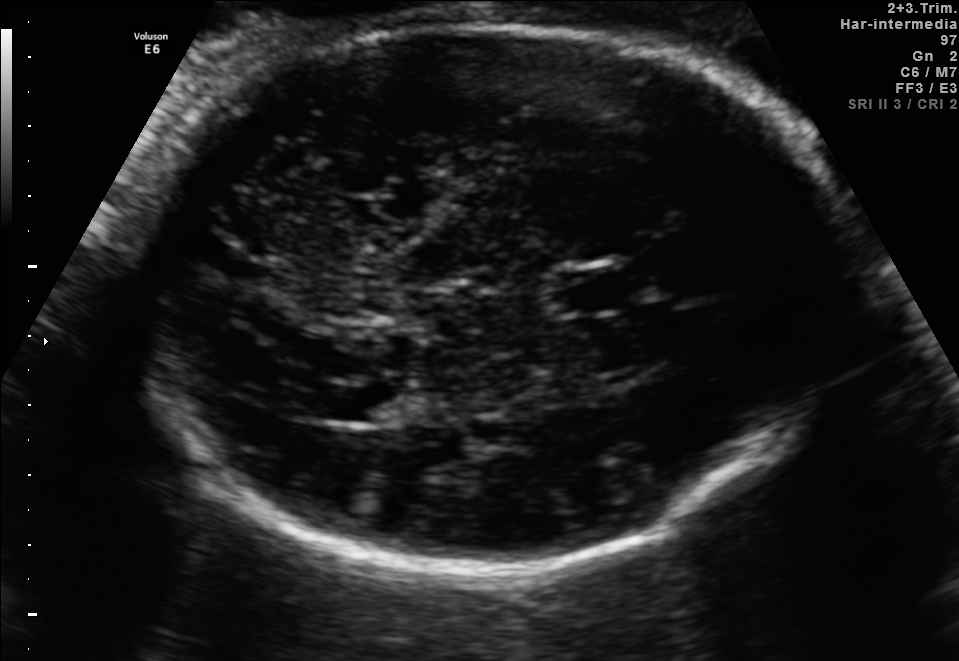
Fetal brain, trans-thalamic plane. Where is the fetal head?

Head bounding box: [135,26,852,569]